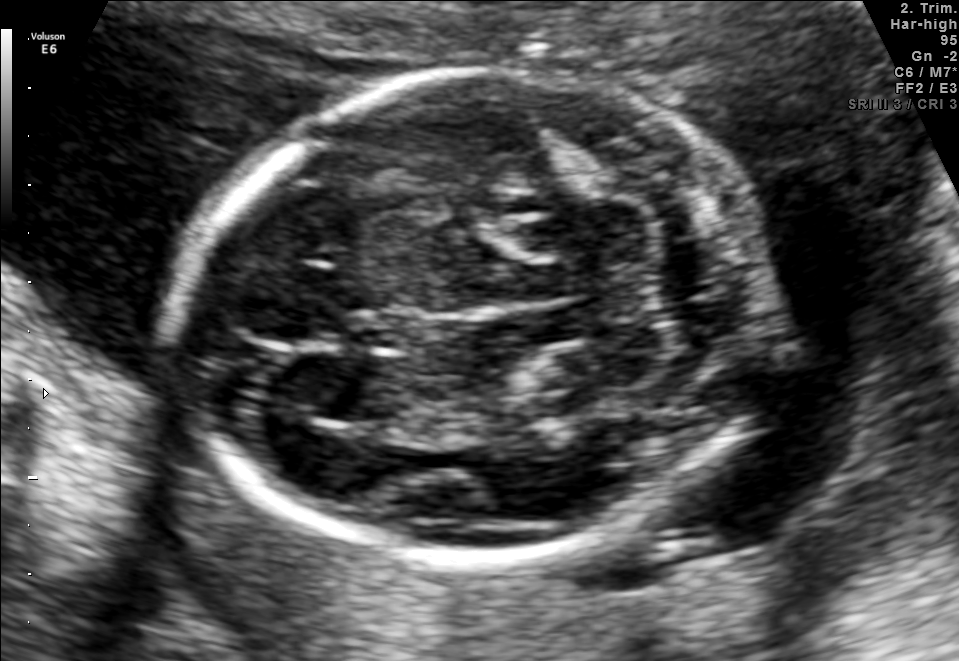
Fetal brain, trans-cerebellum plane. Give [x1,y1,x2,y2] bounding boxes for each visible structure among: fetal head, CSP, LV.

Head: [178,70,761,571]